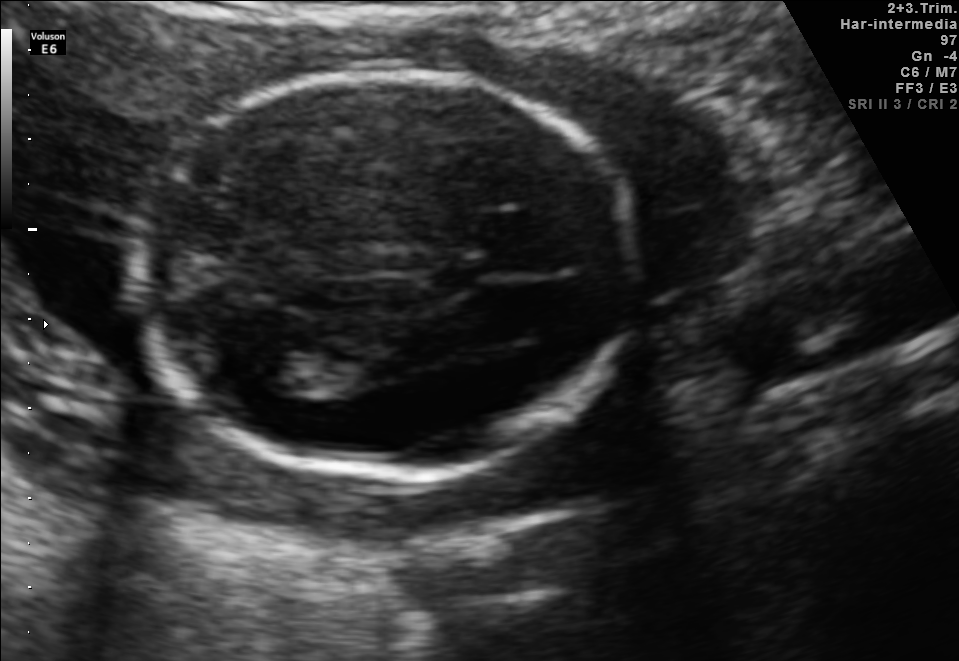
Fetal brain, trans-ventricular plane. Where is the fetal head?

Head bounding box: [124,65,647,484]